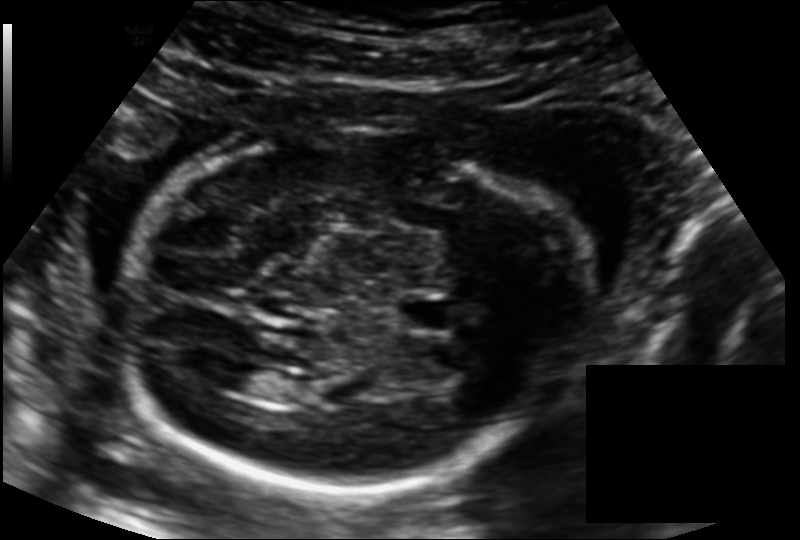
Fetal head ultrasound. Image width: 111.3 mm. Where is the fetal head?

Head bounding box: [118,125,588,489]